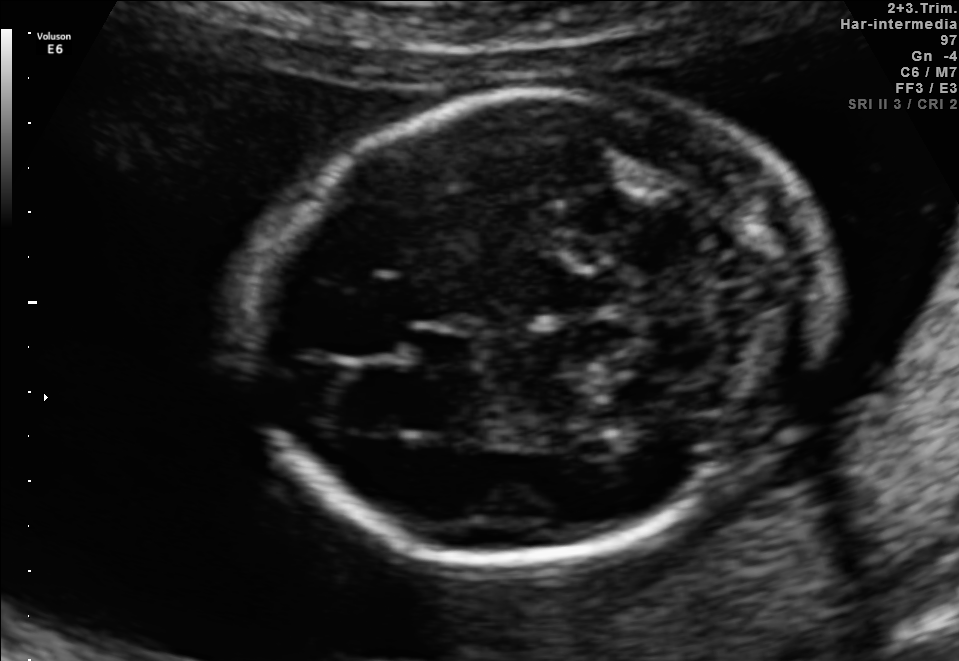
Fetal brain, trans-cerebellum plane. Locate the cavum septum pellucidum.

CSP: [410,324,478,371]